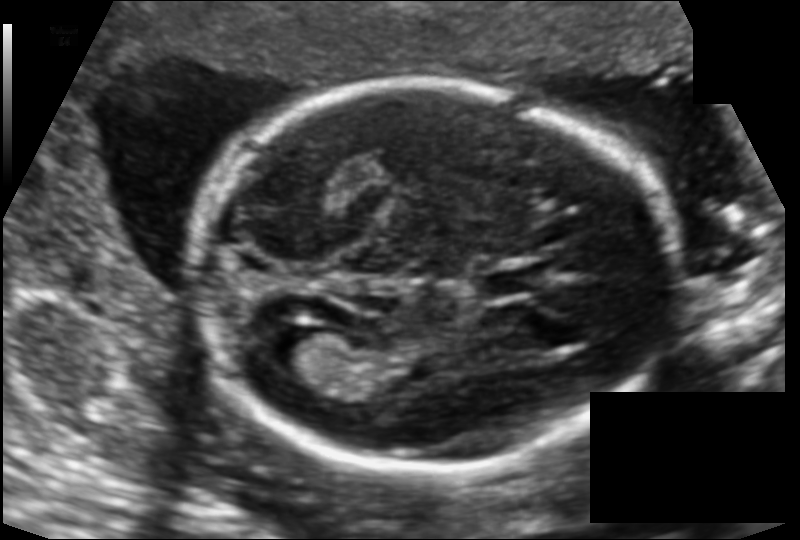
In this fetal head ultrasound, give bounding boxes for the head outline, cavum septum pellucidum (CSP), and lateral ventricle (LV), where visible. Image width: 98.8 mm.

Head: [192,83,678,469]
CSP: [483,263,543,300]
Lateral ventricle: [255,312,344,387]